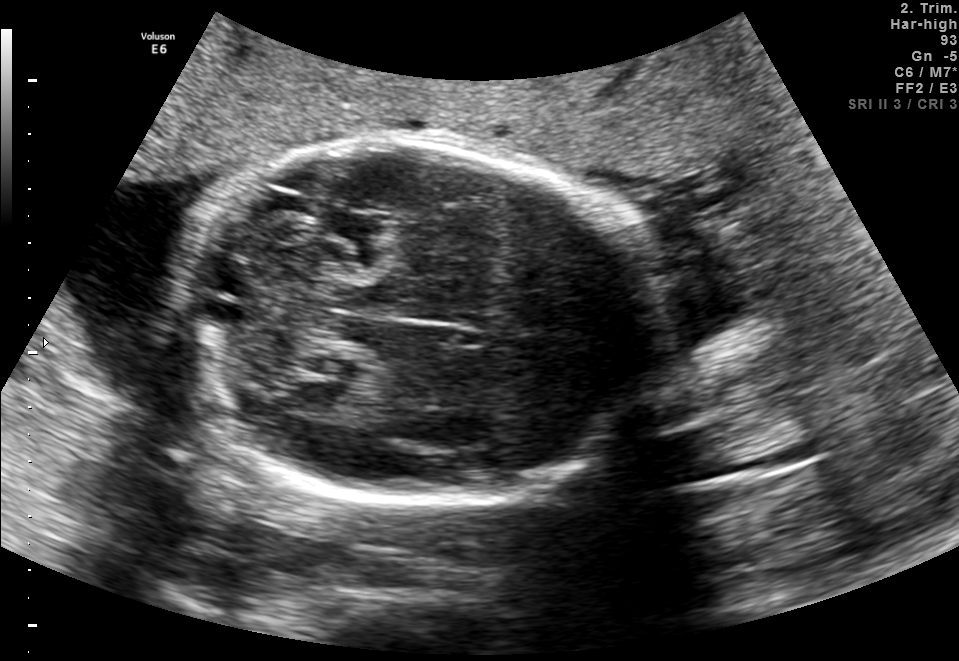
Classify this ultrasound image as one of these — fetal abdomen, fetal brain, fetal femur, fetal thorax, maternal cervix, or other. If it's fetal brain and one of the three standard brain planes (trans-thalamic, trans-cerebellum, trans-ventricular), name which.

Fetal brain (trans-cerebellum plane)